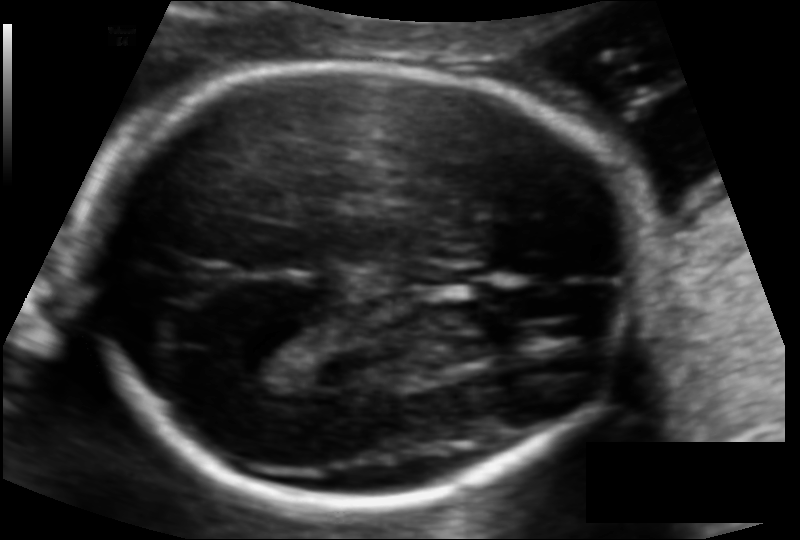
Fetal head ultrasound. Image width: 86.6 mm. Locate the fetal head.

Head: [82,65,643,505]